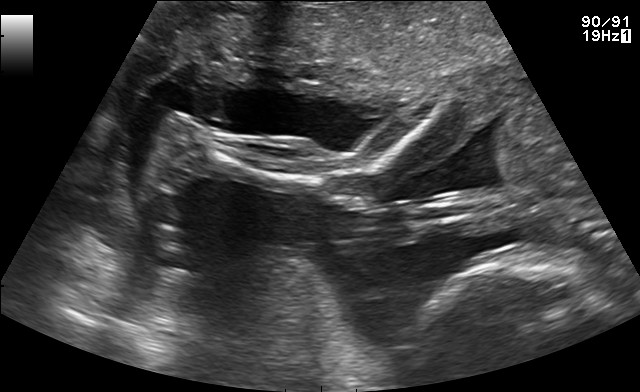
Which standard ultrasound plane is shown: fetal abdomen, fetal brain, fetal femur, fetal thorax, maternal cervix, or other? If it's fetal brain and one of the three standard brain planes (trans-thalamic, trans-cerebellum, trans-ventricular), name which.

Other